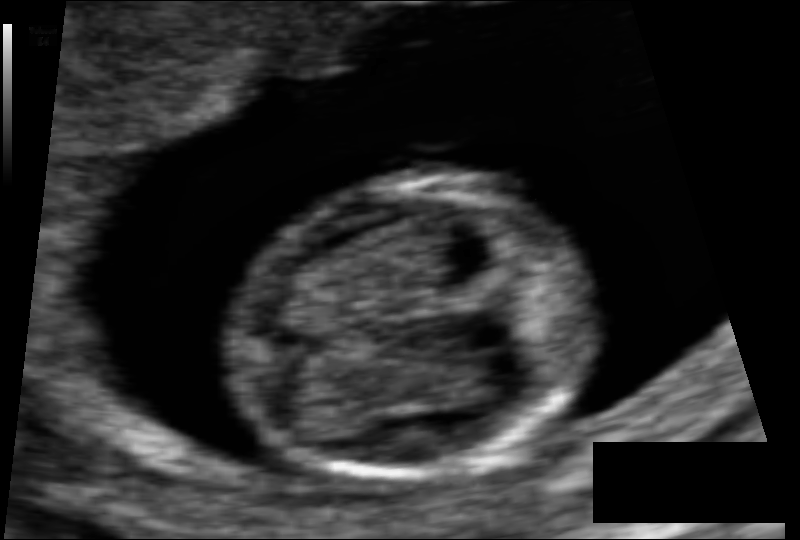
Fetal head ultrasound. Image width: 51.5 mm. Give [x1,y1,x2,y2] bounding boxes for each visible structure among: fetal head, CSP, LV.

Head: [229,178,598,475]